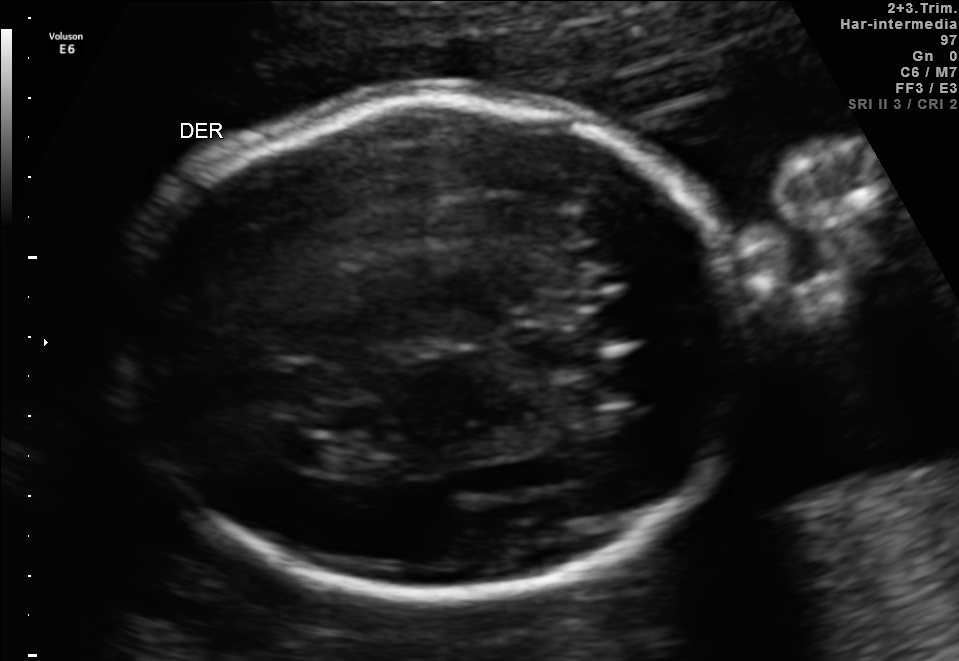
Identify the standard plane in this ultrasound image: fetal abdomen, fetal brain, fetal femur, fetal thorax, maternal cervix, or other. If it's fetal brain and one of the three standard brain planes (trans-thalamic, trans-cerebellum, trans-ventricular), name which.

Fetal brain (trans-ventricular plane)